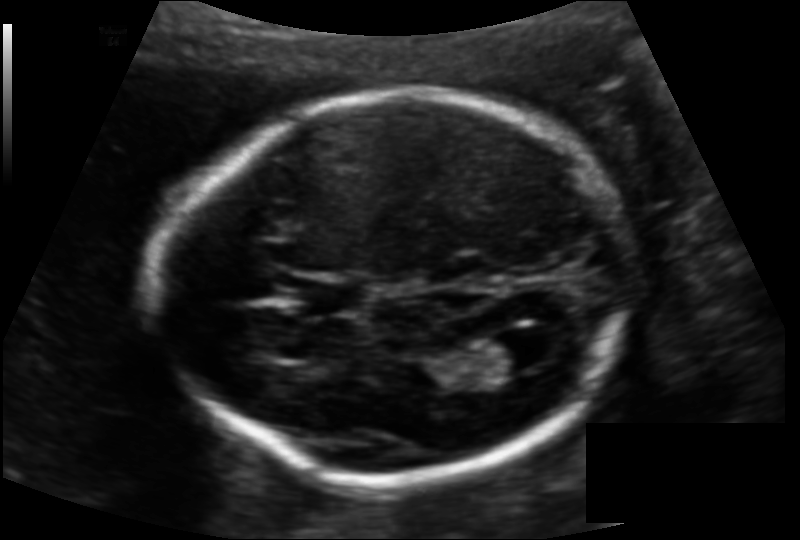
What is the fetal head circumference? Image width is 102.7 mm.

177.1 mm